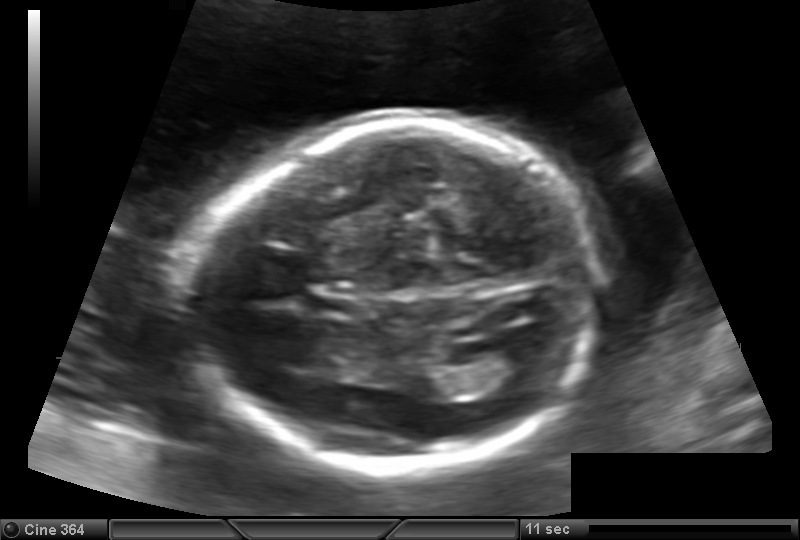
Fetal head ultrasound. Image width: 115.2 mm. Locate the cavum septum pellucidum.

CSP: [303,288,361,323]